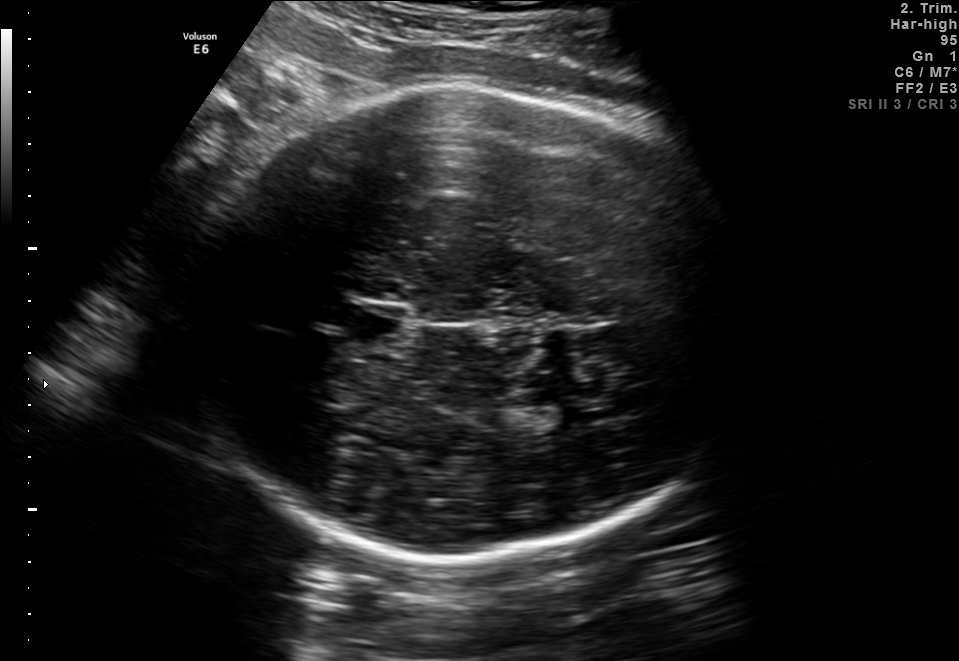
Fetal brain, trans-thalamic plane. Give [x1,y1,x2,y2] bounding boxes for each visible structure among: fetal head, CSP, LV.

Head: [196,85,747,560]
CSP: [333,301,408,351]